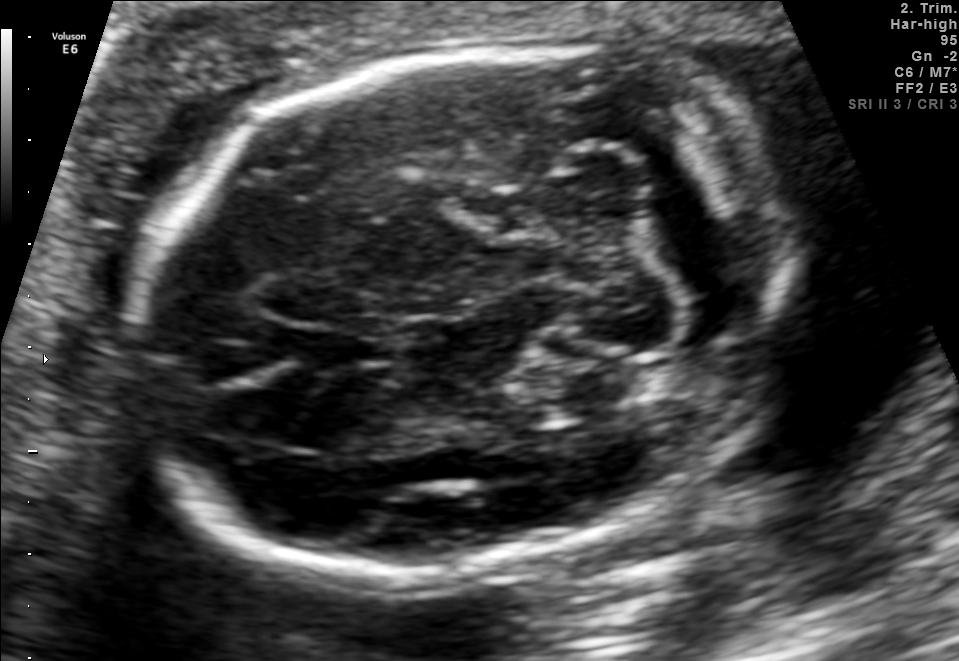
Fetal brain, trans-cerebellum plane. Where is the cavum septum pellucidum?

CSP bounding box: [305,322,388,368]